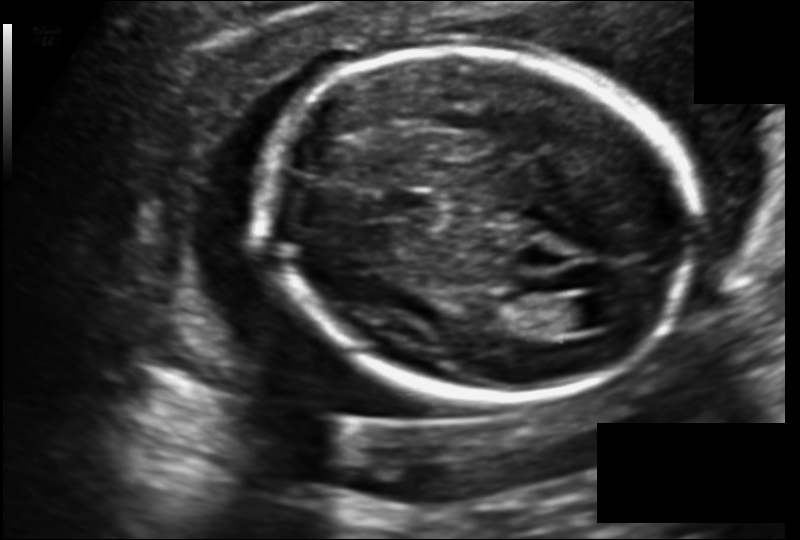
Fetal head ultrasound. Image width: 111.6 mm. Give [x1,y1,x2,y2] bounding boxes for each visible structure among: fetal head, CSP, LV.

Head: [263,47,692,398]
CSP: [386,191,439,220]
Lateral ventricle: [544,294,605,336]